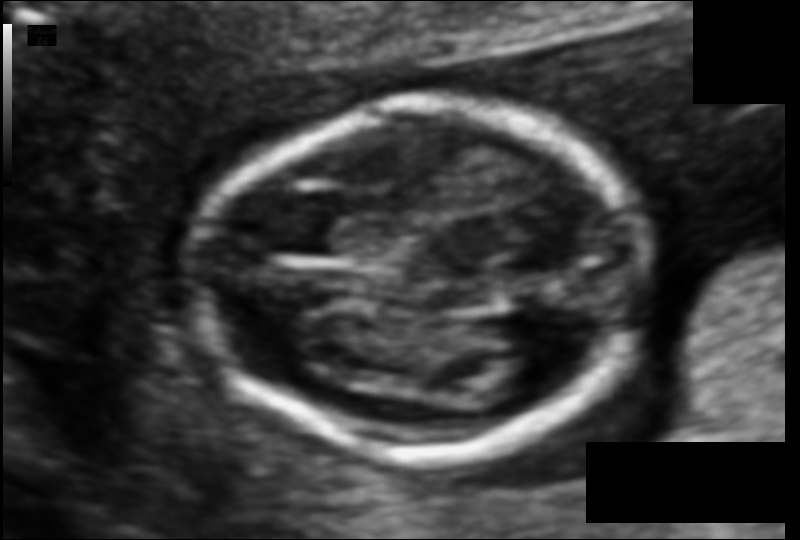
Fetal head ultrasound. Image width: 61.5 mm. Where is the fetal head?

Head bounding box: [197,105,648,458]